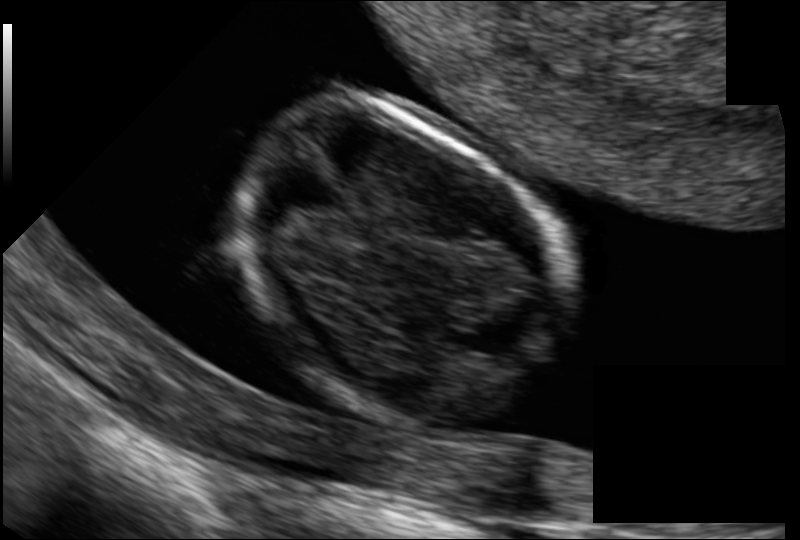
Fetal head ultrasound. Image width: 55.2 mm. Where is the fetal head?

Head bounding box: [228,109,561,417]